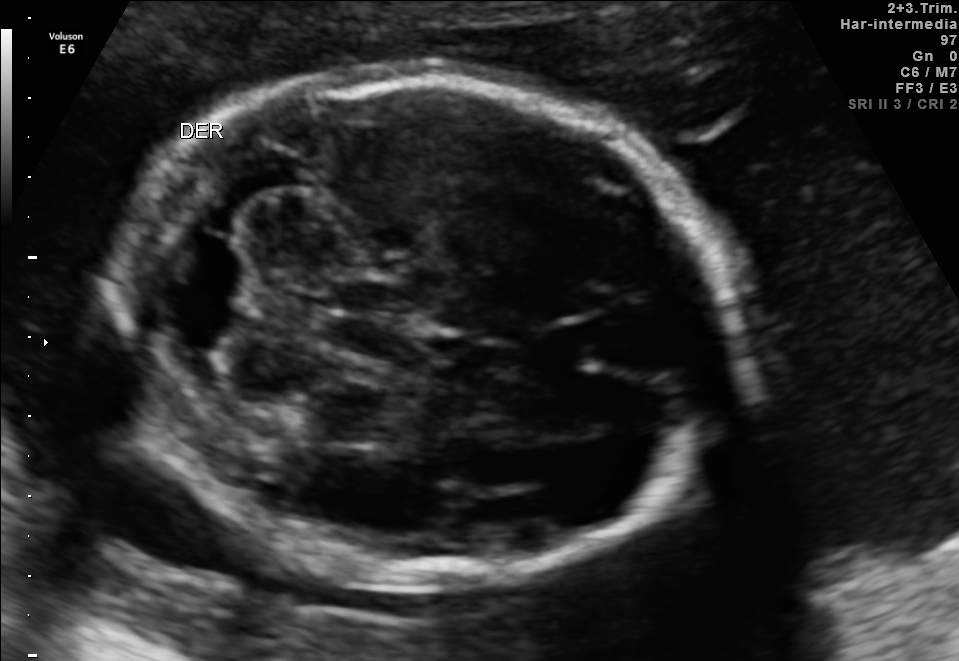
Fetal brain, trans-cerebellum plane. Where is the fetal head?

Head bounding box: [115,73,734,578]